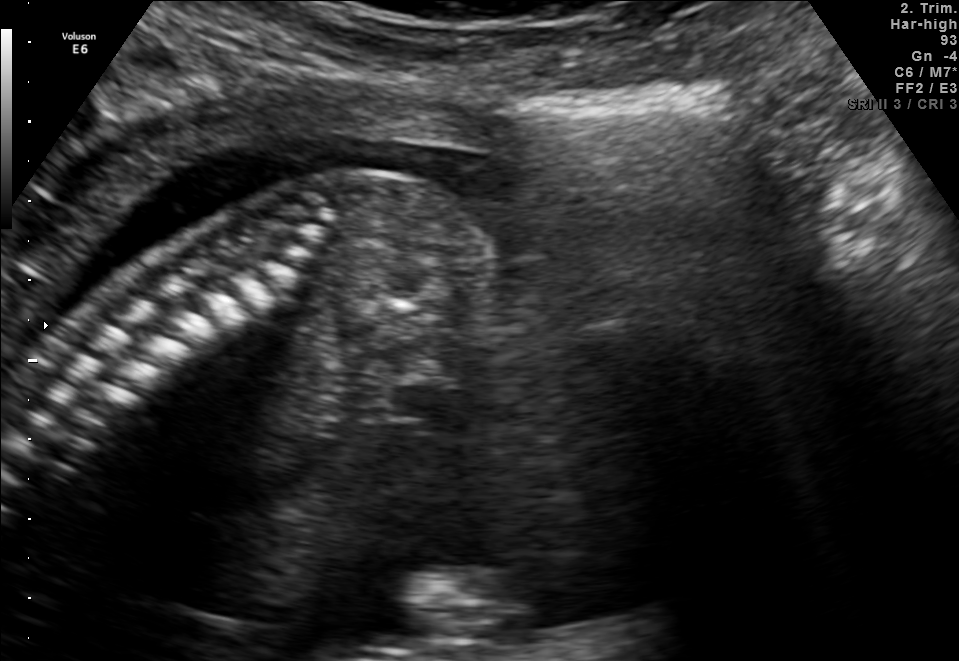
Identify the standard plane in this ultrasound image: fetal abdomen, fetal brain, fetal femur, fetal thorax, maternal cervix, or other. If it's fetal brain and one of the three standard brain planes (trans-thalamic, trans-cerebellum, trans-ventricular), name which.

Other